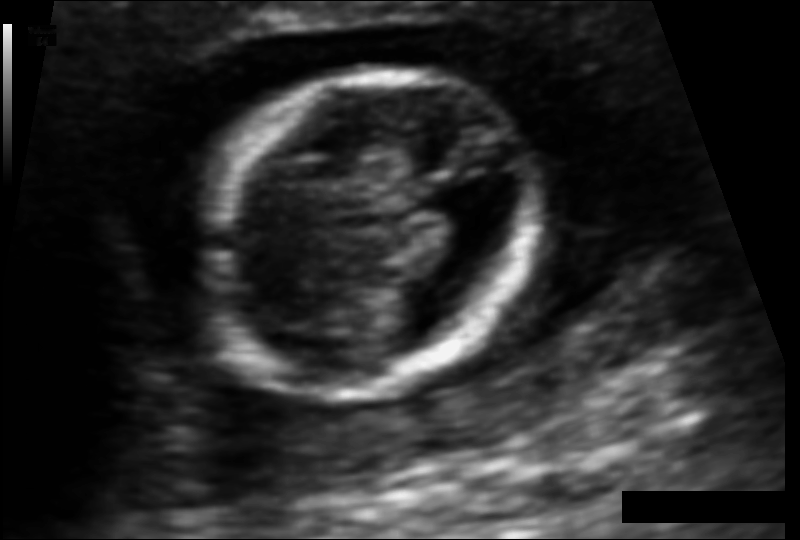
In this fetal head ultrasound, give bounding boxes for the head outline, cavum septum pellucidum (CSP), and lateral ventricle (LV), where visible. Image width: 73.5 mm.

Head: [184,68,538,394]